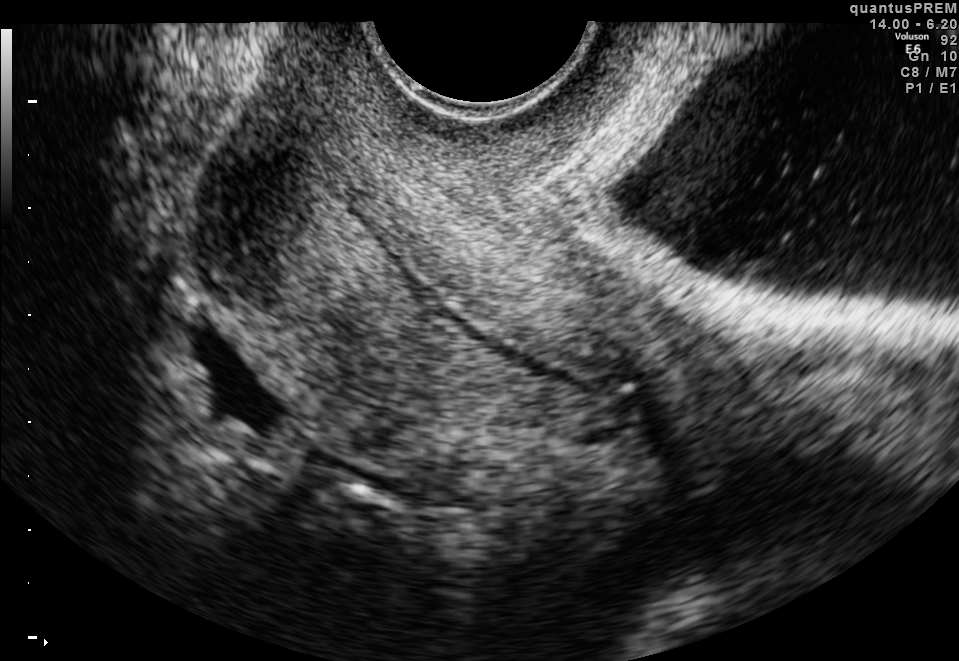
This is a 2D ultrasound frame. Does it show fetal abdomen, fetal brain, fetal femur, fetal thorax, maternal cervix, or other? If it's fetal brain and one of the three standard brain planes (trans-thalamic, trans-cerebellum, trans-ventricular), name which.

Maternal cervix